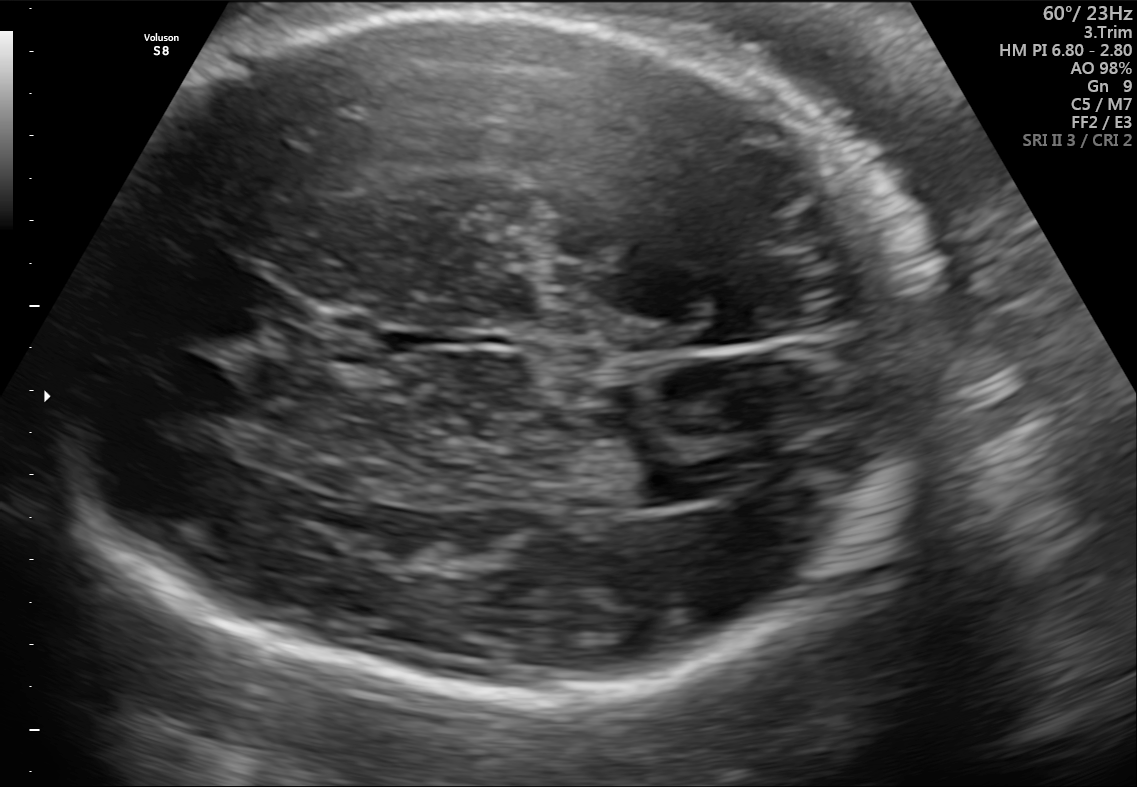
Fetal brain, trans-ventricular plane. Where is the lateral ventricle?

Lateral ventricle bounding box: [627,463,702,507]